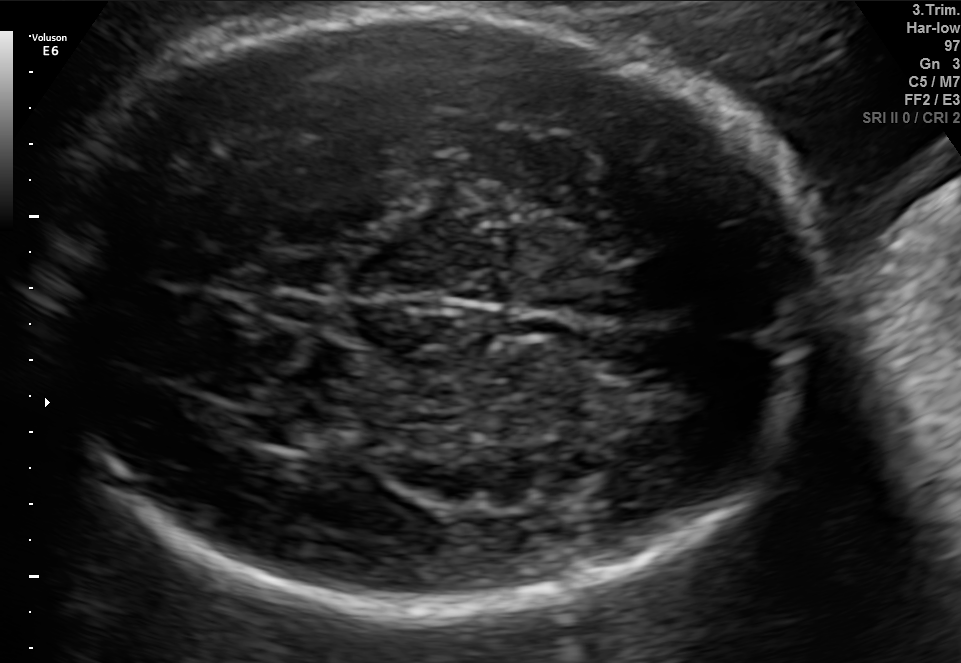
Fetal brain, trans-thalamic plane. Locate the fetal head and, if visible, the cavum septum pellucidum (CSP) and lateral ventricle (LV). Give bounding boxes as [x1,y1,x2,y2].

Head: [44,13,817,616]